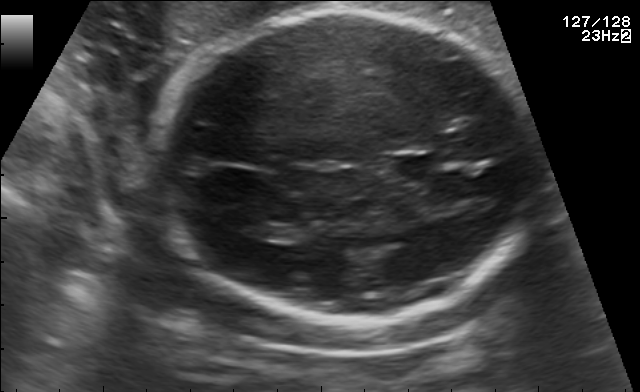
Fetal brain, trans-thalamic plane. Locate the fetal head.

Head: [157,12,543,325]